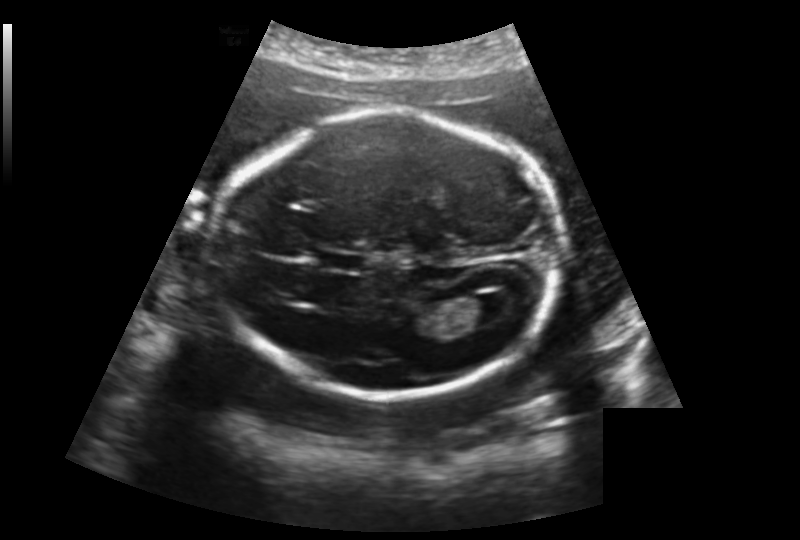
Fetal head ultrasound. Image width: 150.3 mm. Give [x1,y1,x2,y2] bounding boxes for each visible structure among: fetal head, CSP, LV.

Head: [214,114,563,394]
CSP: [315,248,368,276]
Lateral ventricle: [462,289,520,330]